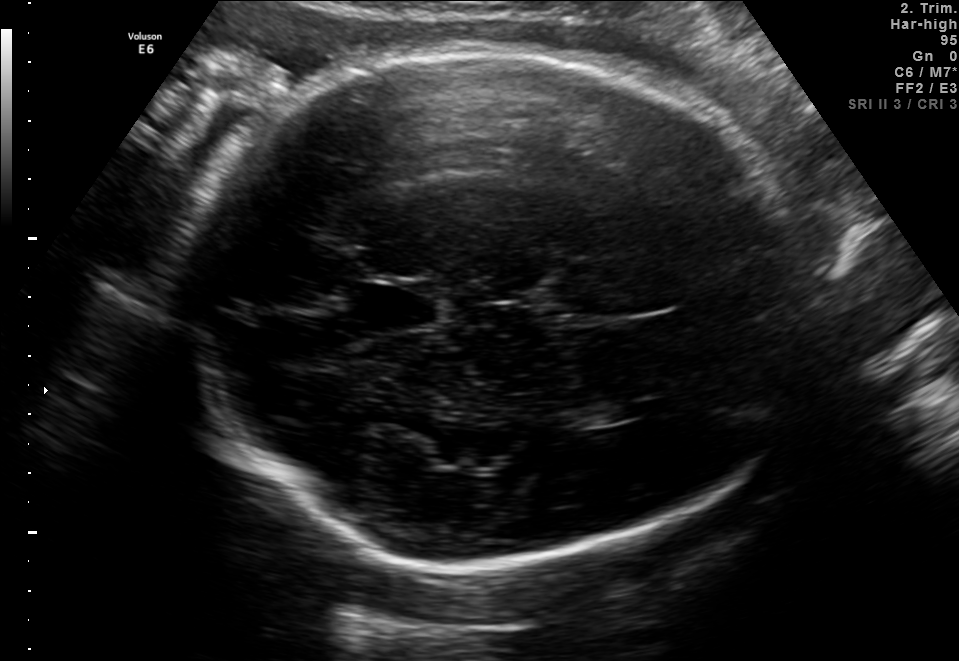
Fetal brain, trans-thalamic plane. Locate the fetal head.

Head: [176,47,811,562]